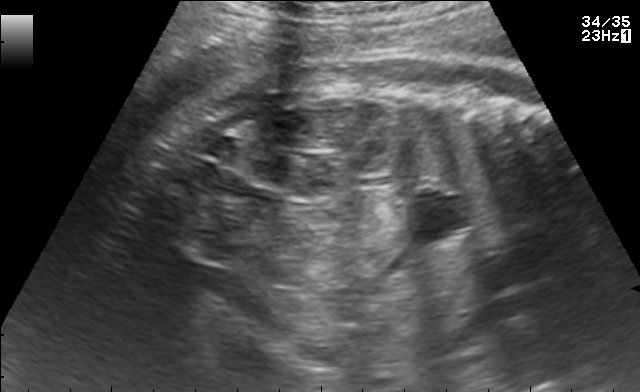
This is a 2D ultrasound frame. Does it show fetal abdomen, fetal brain, fetal femur, fetal thorax, maternal cervix, or other? If it's fetal brain and one of the three standard brain planes (trans-thalamic, trans-cerebellum, trans-ventricular), name which.

Other